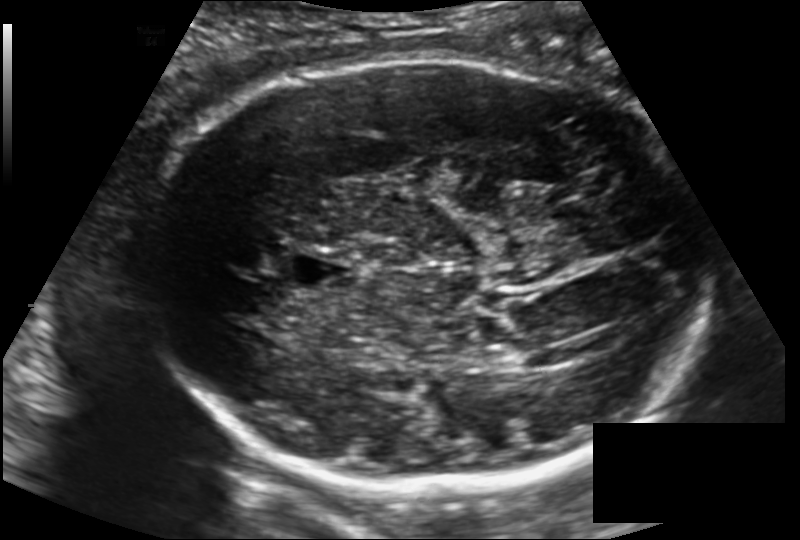
Estimate the fetal head circumference from this 2D ultrasound. Image width: 136.5 mm.

Head circumference: 272.1 mm.